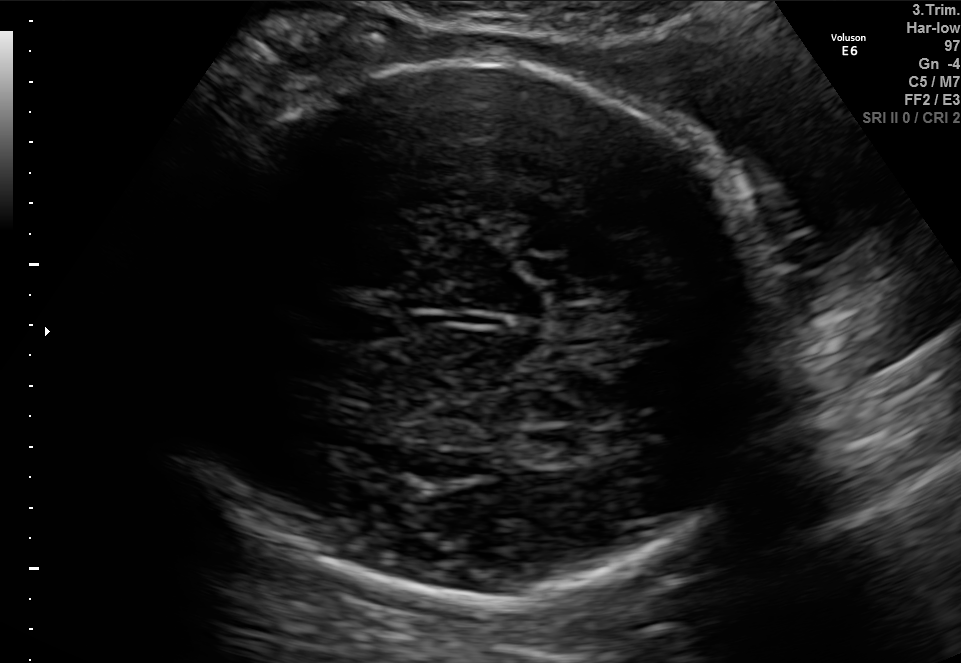
Fetal brain, trans-thalamic plane. Locate the fetal head.

Head: [157,60,774,607]